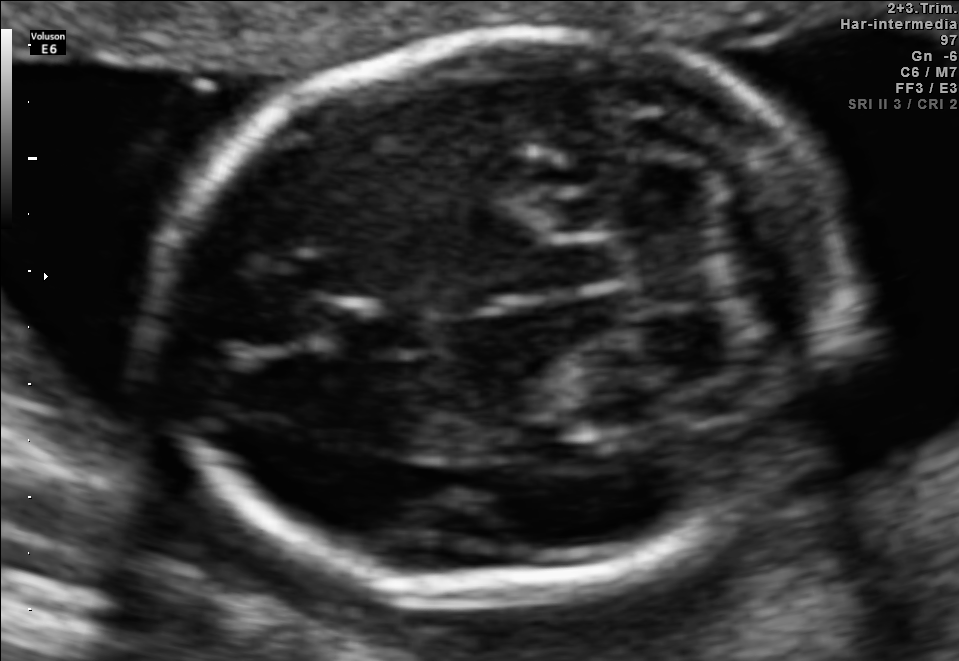
Fetal brain, trans-cerebellum plane. Where is the fetal head?

Head bounding box: [161,28,846,597]